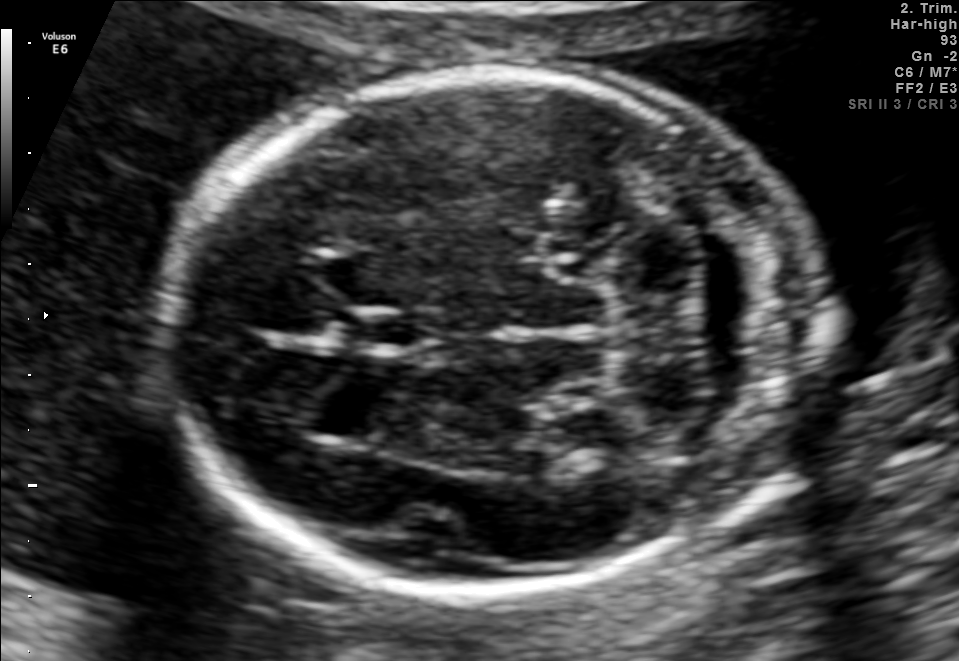
Fetal brain, trans-cerebellum plane. Give [x1,y1,x2,y2] bounding boxes for each visible structure among: fetal head, CSP, LV.

Head: [167,74,818,595]
CSP: [342,311,429,350]